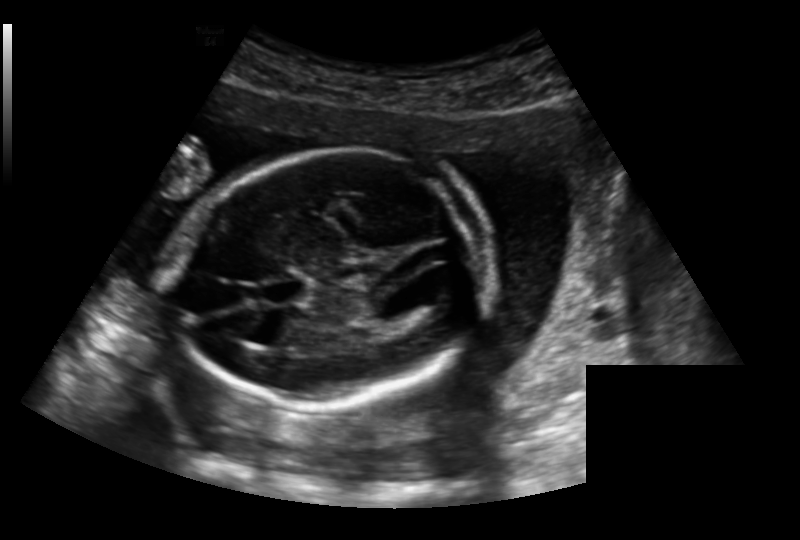
Estimate the fetal head circumference from this 2D ultrasound. Image width: 152.5 mm.

Head circumference: 171.8 mm.